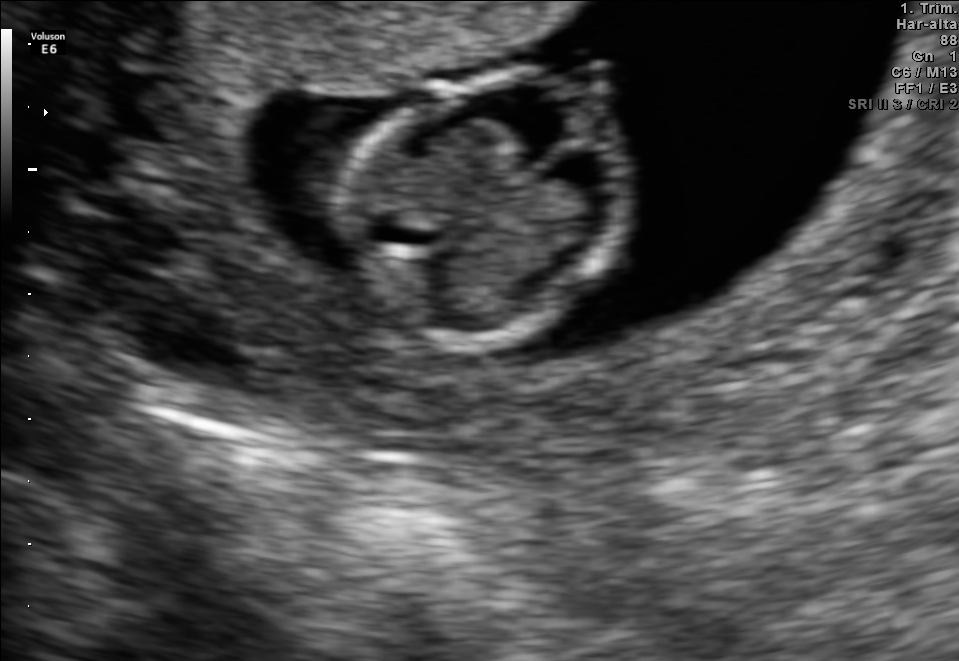
Fetal brain, trans-thalamic plane. Where is the fetal head?

Head bounding box: [347,70,638,341]